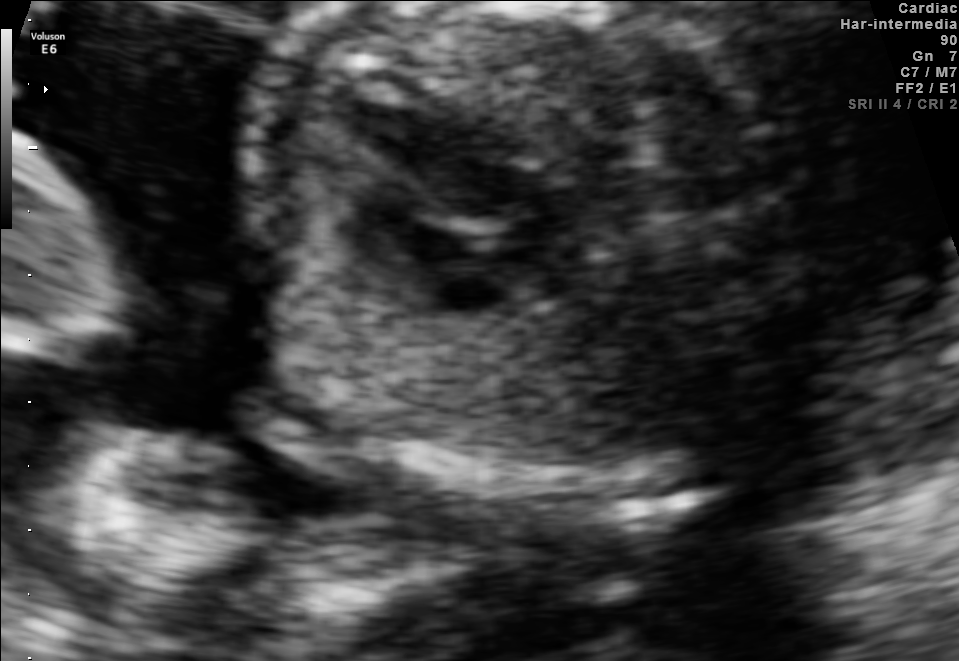
Identify the standard plane in this ultrasound image: fetal abdomen, fetal brain, fetal femur, fetal thorax, maternal cervix, or other. If it's fetal brain and one of the three standard brain planes (trans-thalamic, trans-cerebellum, trans-ventricular), name which.

Fetal thorax